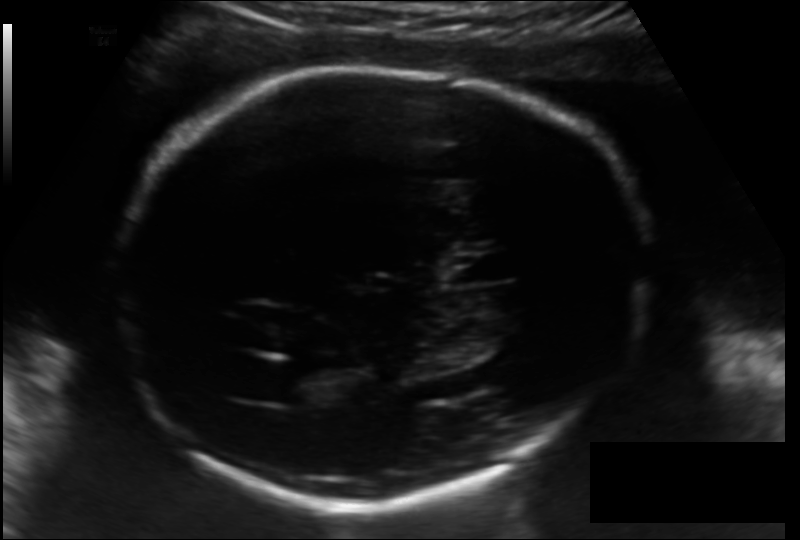
In this fetal head ultrasound, give the bounding box of the fetal head. Image width: 125.8 mm.

[113,64,648,504]